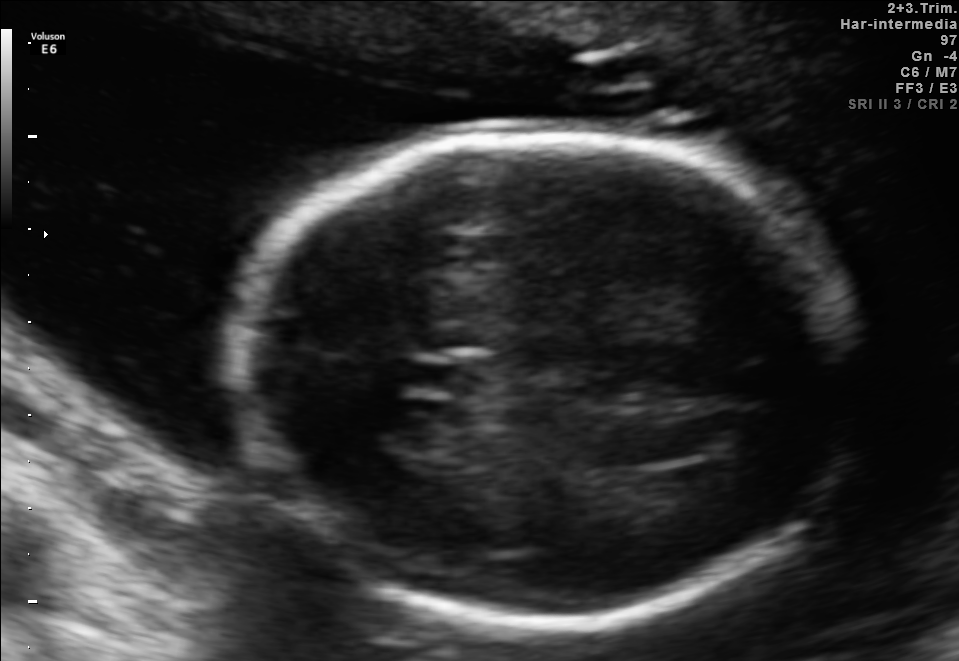
This is a 2D ultrasound frame. Does it show fetal abdomen, fetal brain, fetal femur, fetal thorax, maternal cervix, or other? If it's fetal brain and one of the three standard brain planes (trans-thalamic, trans-cerebellum, trans-ventricular), name which.

Fetal brain (trans-thalamic plane)